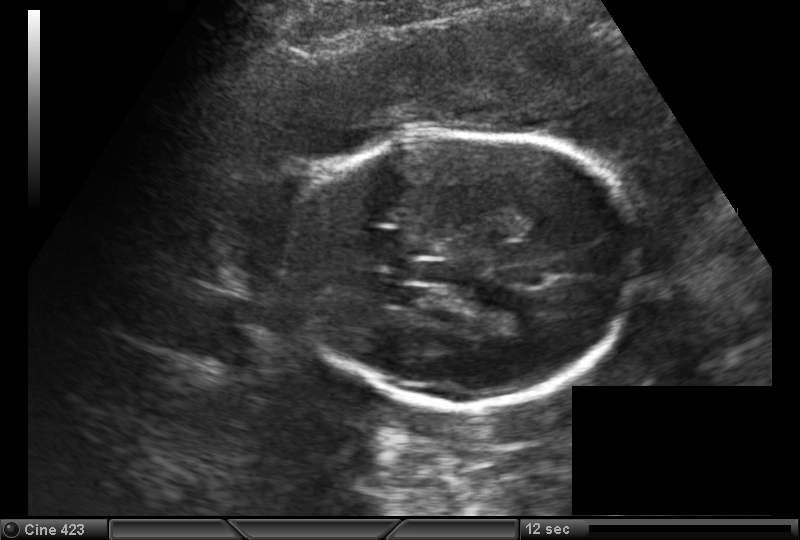
Fetal head ultrasound. Image width: 138.2 mm. Where is the cavum septum pellucidum?

CSP bounding box: [402,260,451,282]